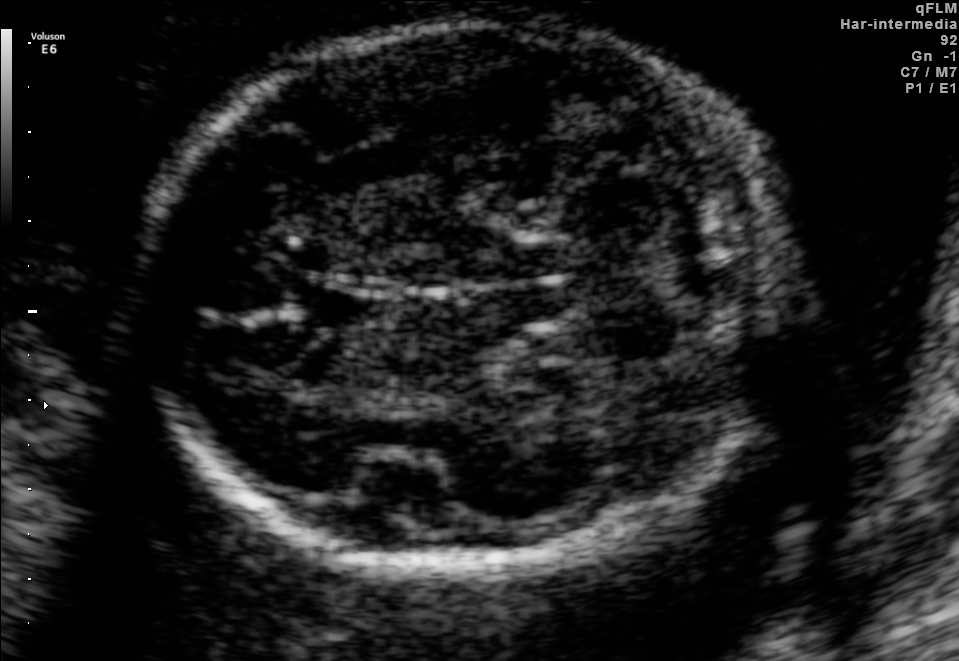
In this fetal brain, trans-cerebellum plane, give the bounding box of the cavum septum pellucidum.

[289,284,390,333]